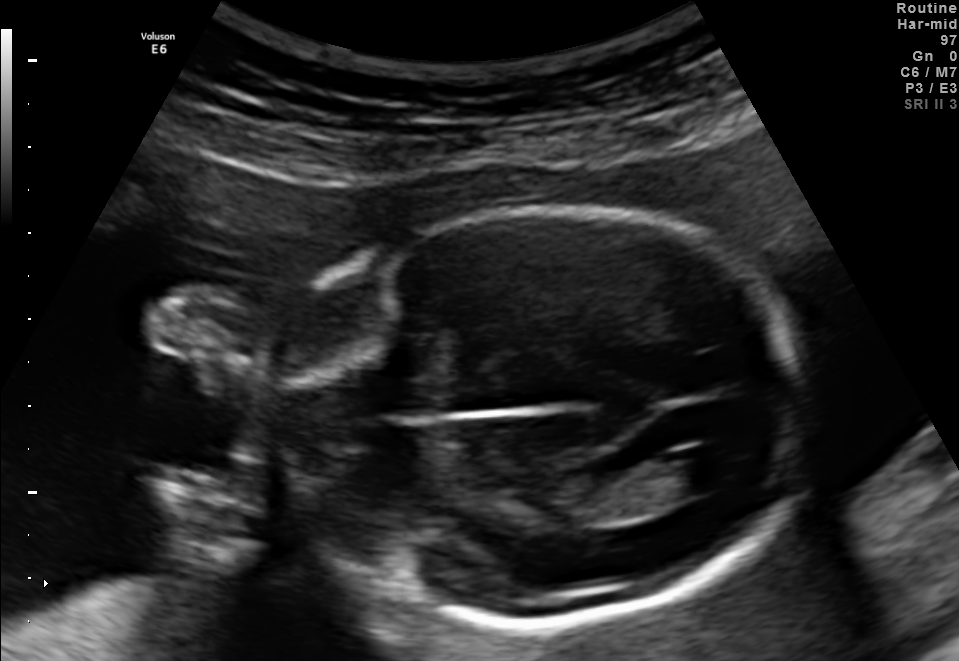
Fetal brain, trans-ventricular plane. Locate the fetal head and, if visible, the cavum septum pellucidum (CSP) and lateral ventricle (LV). Give bounding boxes as [x1,y1,x2,y2].

Head: [270,201,821,630]
Lateral ventricle: [676,434,749,496]